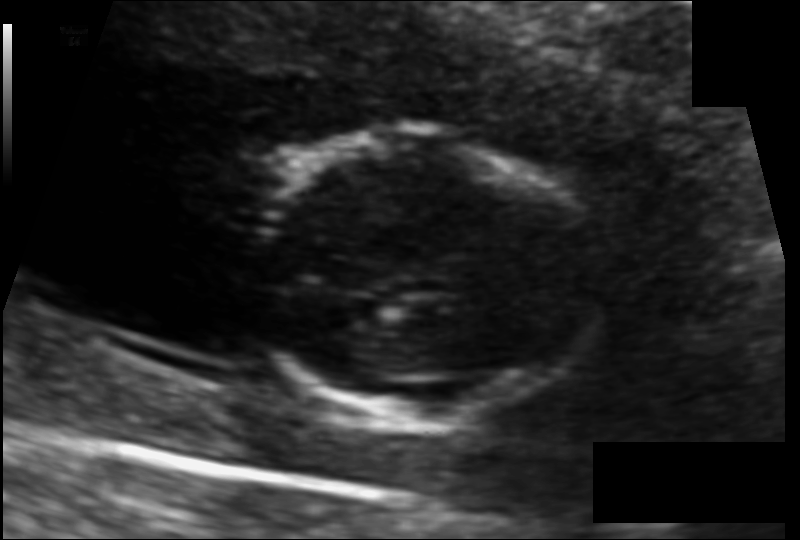
Fetal head ultrasound. Image width: 72.8 mm. Locate the fetal head and, if visible, the cavum septum pellucidum (CSP) and lateral ventricle (LV). Give bounding boxes as [x1,y1,x2,y2].

Head: [249,138,606,418]